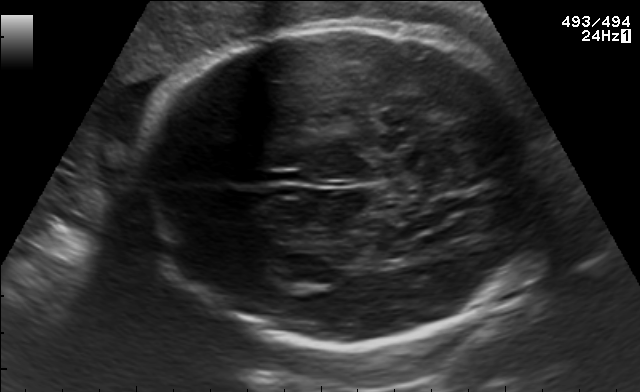
Fetal brain, trans-thalamic plane. Give [x1,y1,x2,y2] bounding boxes for each visible structure among: fetal head, CSP, LV.

Head: [133,22,548,348]
Lateral ventricle: [277,255,331,283]